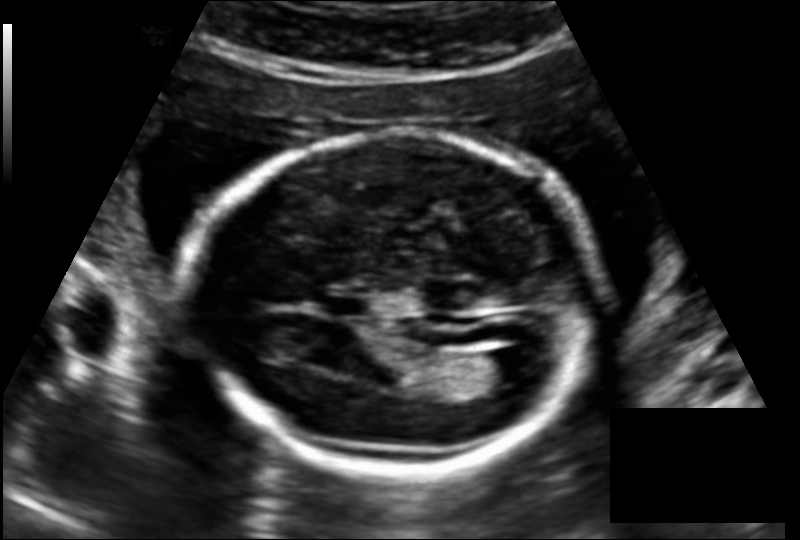
In this fetal head ultrasound, give the bounding box of the lateral ventricle. Image width: 115.9 mm.

[470,344,536,389]